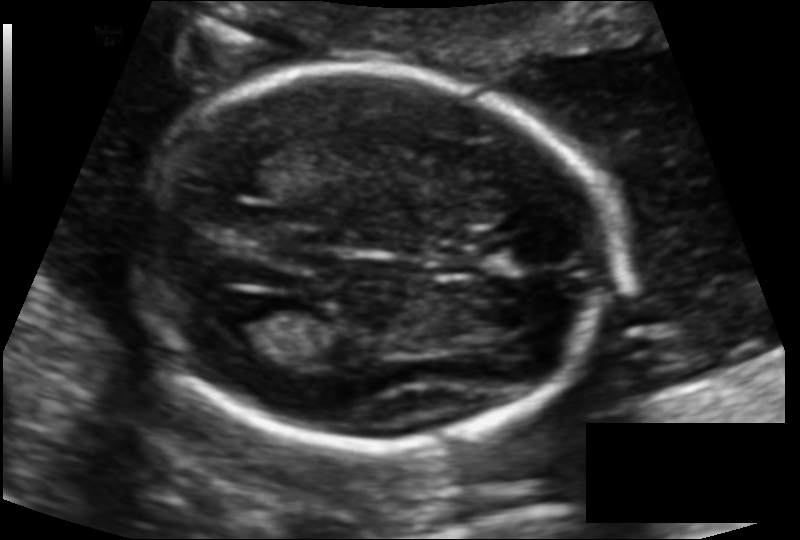
In this fetal head ultrasound, give the bounding box of the lateral ventricle. Image width: 93.4 mm.

[216,293,298,354]